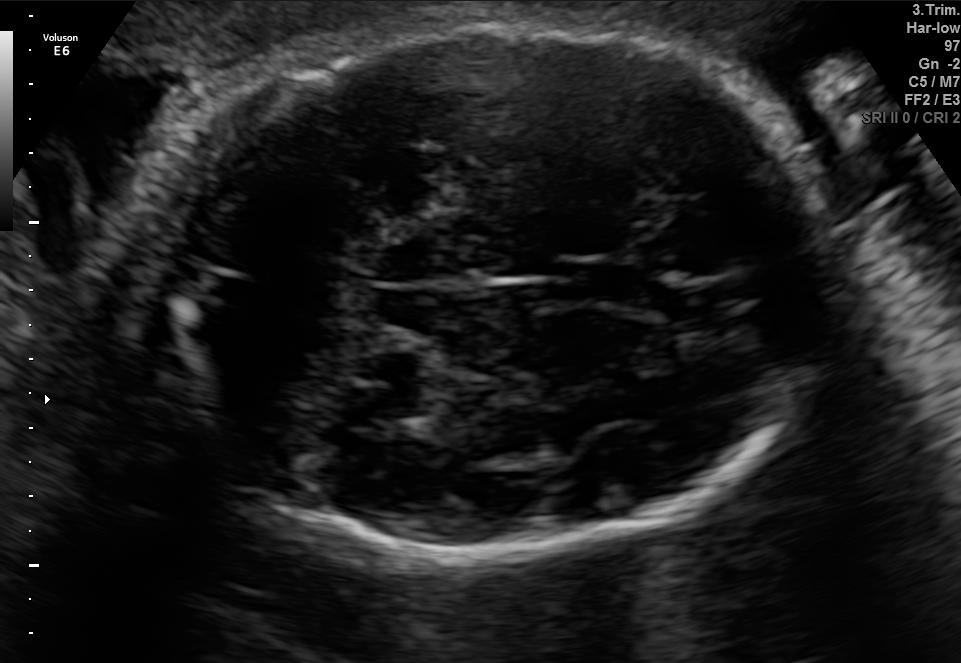
In this fetal brain, trans-cerebellum plane, give the bounding box of the fetal head.

[140,24,829,555]